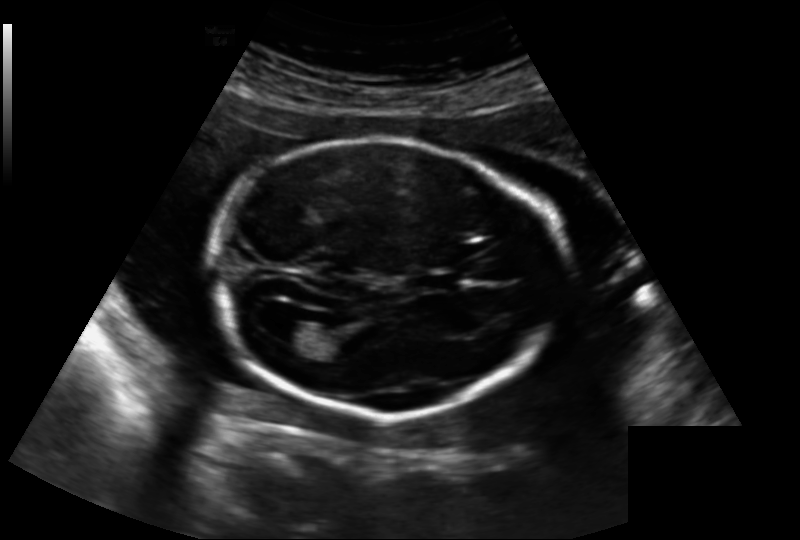
Fetal head ultrasound. Image width: 150.3 mm. Locate the fetal head and, if visible, the cavum septum pellucidum (CSP) and lateral ventricle (LV). Give bounding boxes as [x1,y1,x2,y2].

Head: [210,139,563,416]
CSP: [418,271,460,291]
Lateral ventricle: [272,317,319,350]